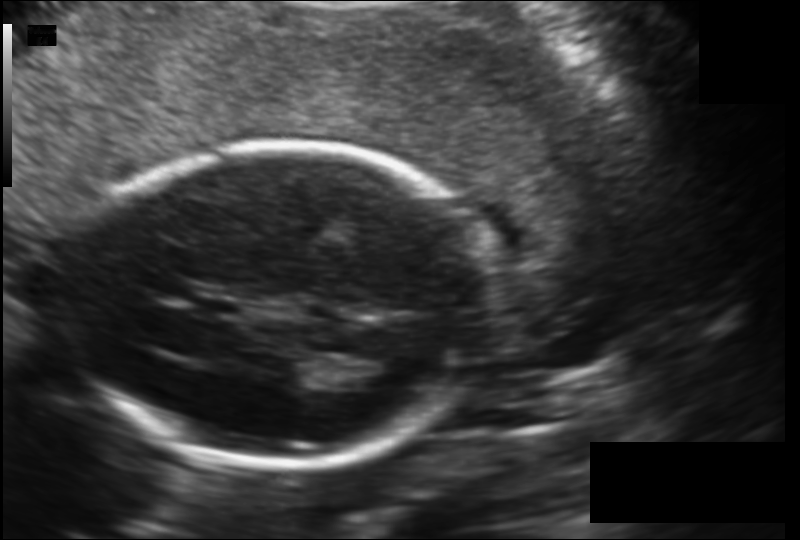
In this fetal head ultrasound, give bounding boxes for the head outline, cavum septum pellucidum (CSP), and lateral ventricle (LV), where visible. Image width: 117.3 mm.

Head: [70,145,493,472]
CSP: [196,295,242,319]